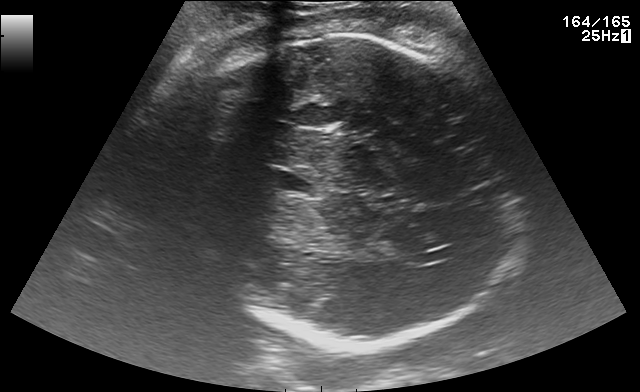
In this fetal brain, trans-thalamic plane, give the bounding box of the fetal head.

[190,36,516,346]